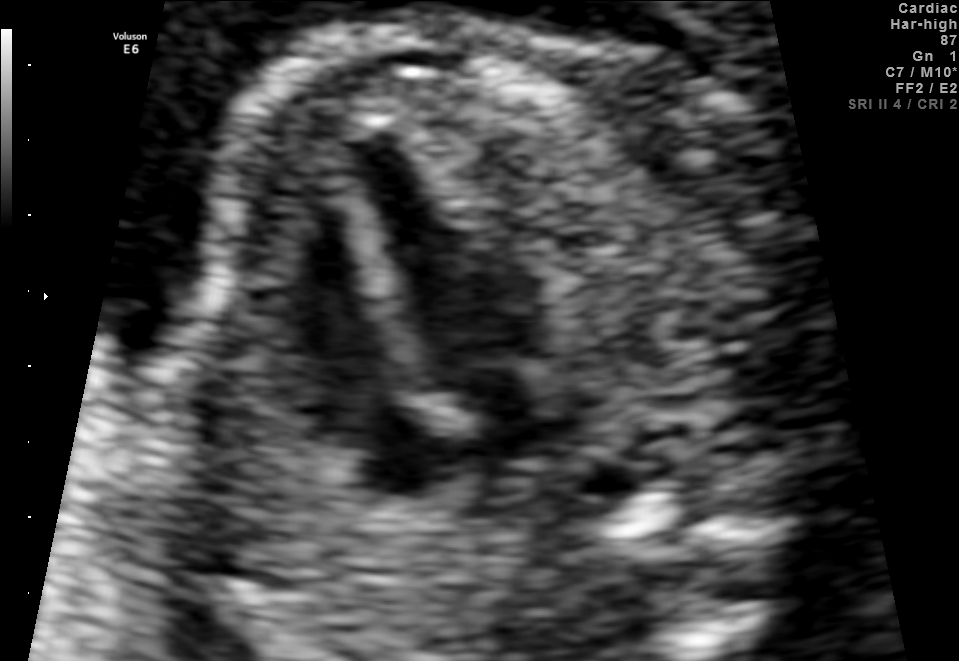
Classify this ultrasound image as one of these — fetal abdomen, fetal brain, fetal femur, fetal thorax, maternal cervix, or other. If it's fetal brain and one of the three standard brain planes (trans-thalamic, trans-cerebellum, trans-ventricular), name which.

Fetal thorax